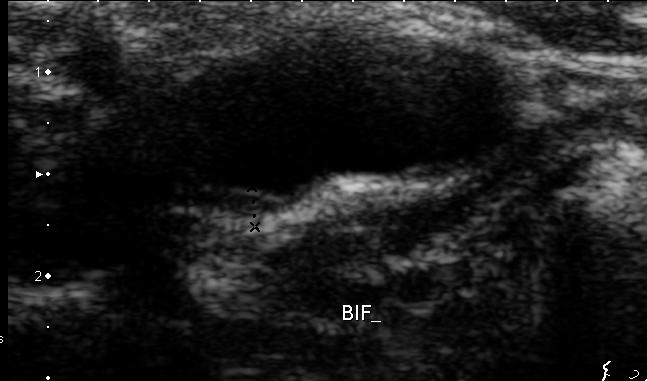
This is a 2D ultrasound frame. Does it show fetal abdomen, fetal brain, fetal femur, fetal thorax, maternal cervix, or other? If it's fetal brain and one of the three standard brain planes (trans-thalamic, trans-cerebellum, trans-ventricular), name which.

Other